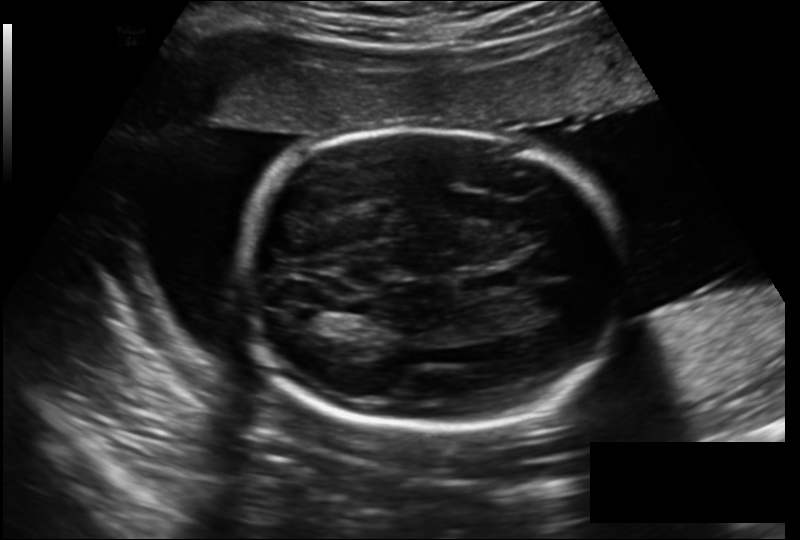
In this fetal head ultrasound, give the bounding box of the lateral ventricle. Image width: 164.7 mm.

[283,305,323,332]